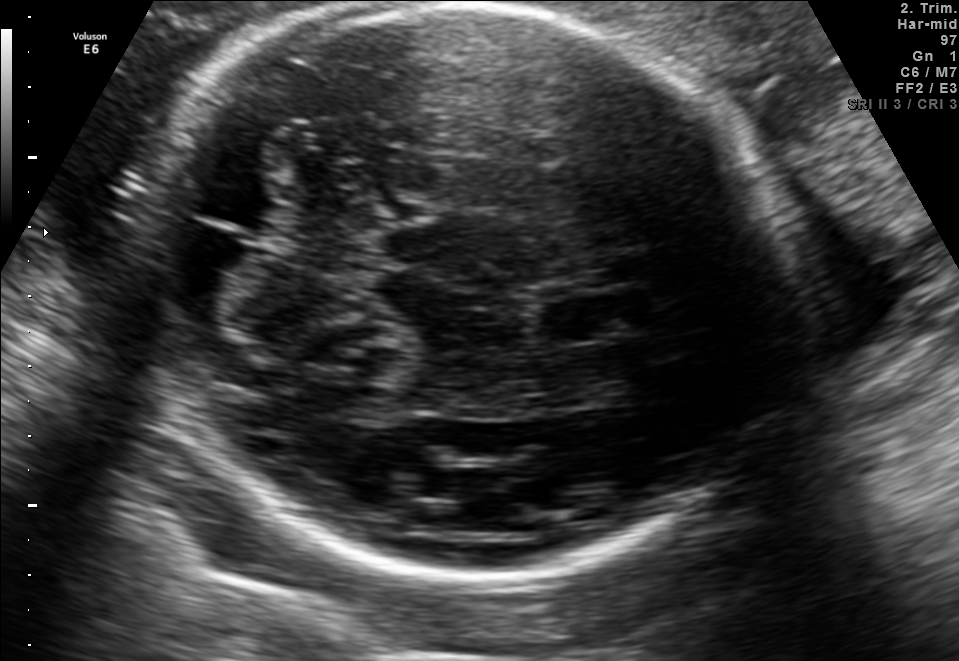
Fetal brain, trans-cerebellum plane. Locate the fetal head and, if visible, the cavum septum pellucidum (CSP) and lateral ventricle (LV). Give bounding boxes as [x1,y1,x2,y2].

Head: [136,3,777,576]
CSP: [535,290,645,347]